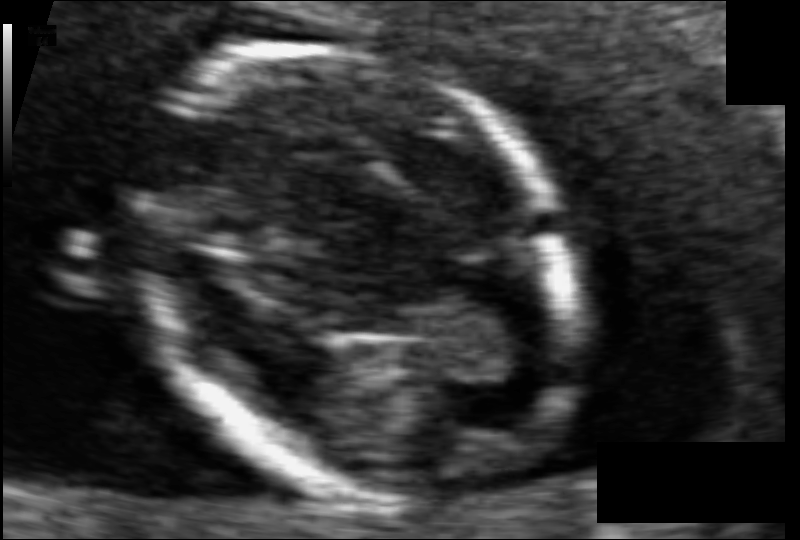
Estimate the fetal head circumference from this 2D ultrasound.

Head circumference: 88.2 mm (image width 48.9 mm).